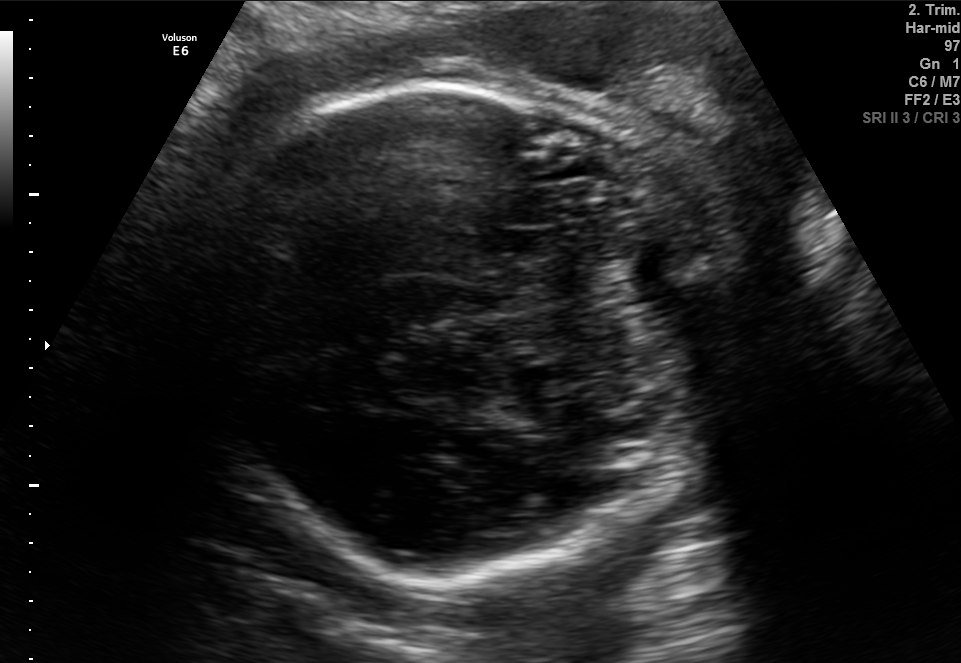
Identify the standard plane in this ultrasound image: fetal abdomen, fetal brain, fetal femur, fetal thorax, maternal cervix, or other. If it's fetal brain and one of the three standard brain planes (trans-thalamic, trans-cerebellum, trans-ventricular), name which.

Fetal brain (trans-cerebellum plane)